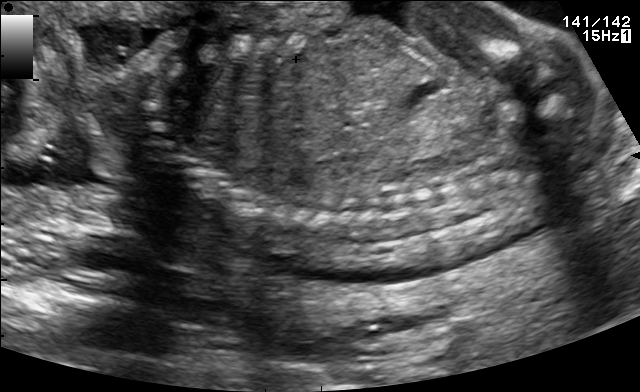
Which standard ultrasound plane is shown: fetal abdomen, fetal brain, fetal femur, fetal thorax, maternal cervix, or other? If it's fetal brain and one of the three standard brain planes (trans-thalamic, trans-cerebellum, trans-ventricular), name which.

Other